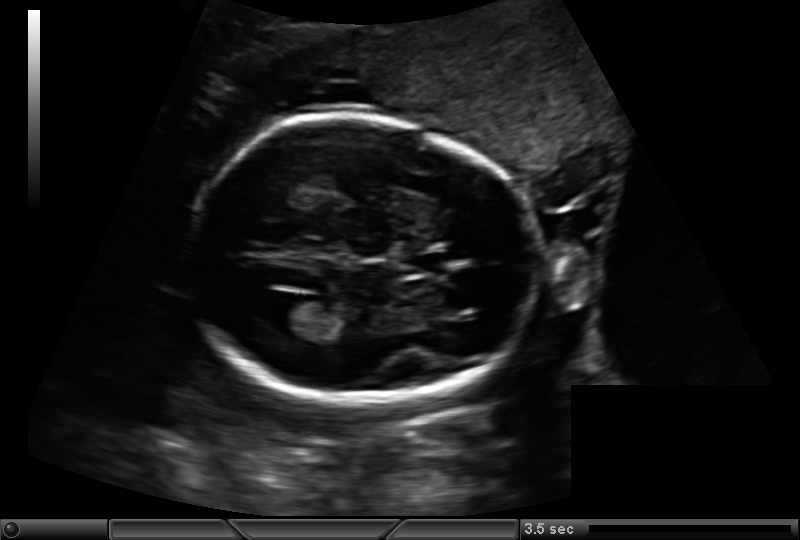
Fetal head ultrasound. Image width: 126.8 mm. Where is the lateral ventricle?

Lateral ventricle bounding box: [263,293,315,336]